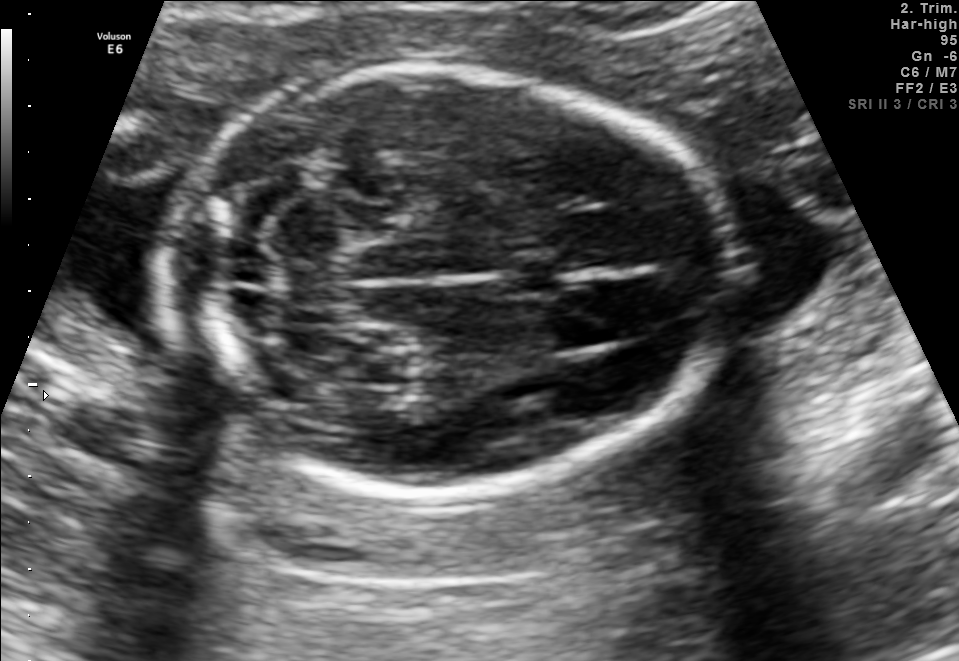
In this fetal brain, trans-cerebellum plane, give the bounding box of the fetal head.

[166,62,725,495]